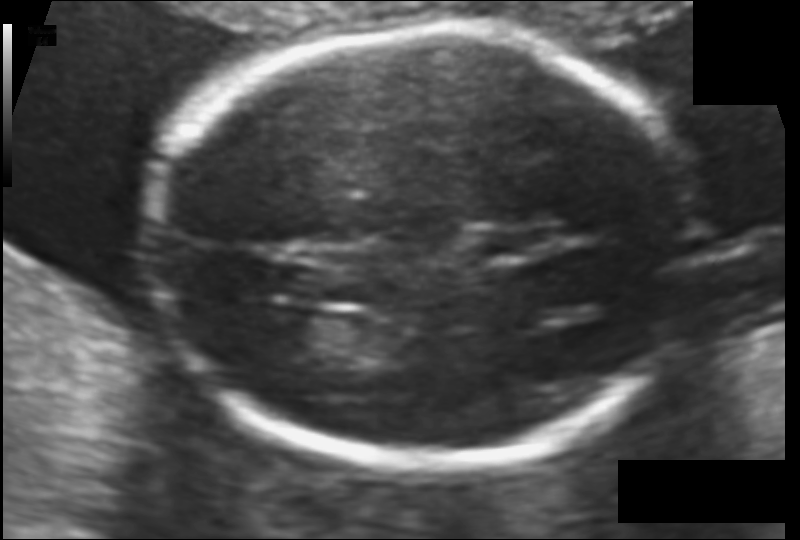
Fetal head ultrasound. Image width: 82.1 mm. Where is the fetal head?

Head bounding box: [149,29,697,465]